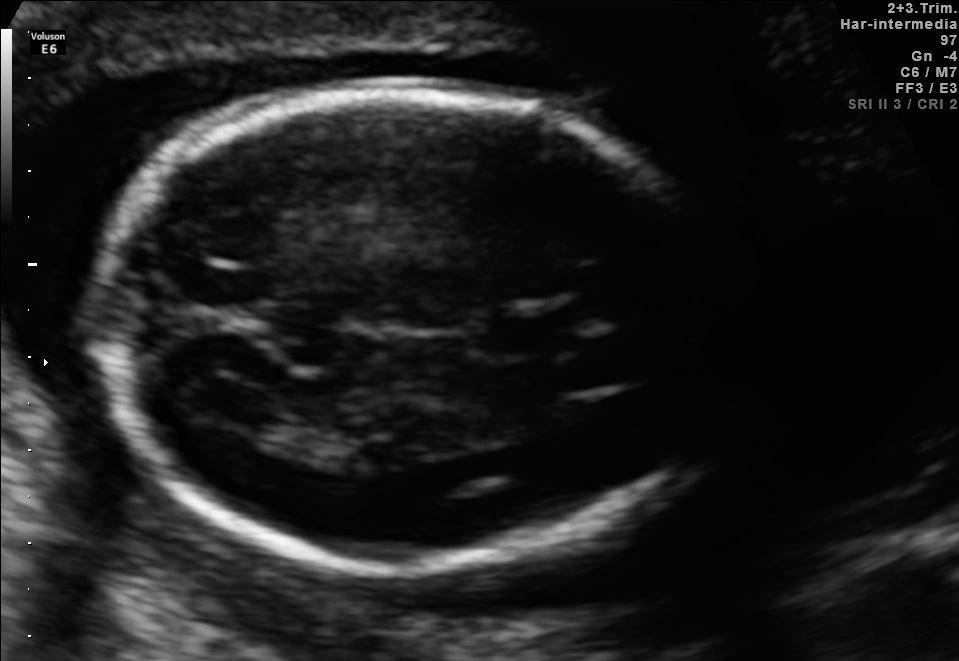
In this fetal brain, trans-ventricular plane, give the bounding box of the fetal head.

[82,78,753,589]